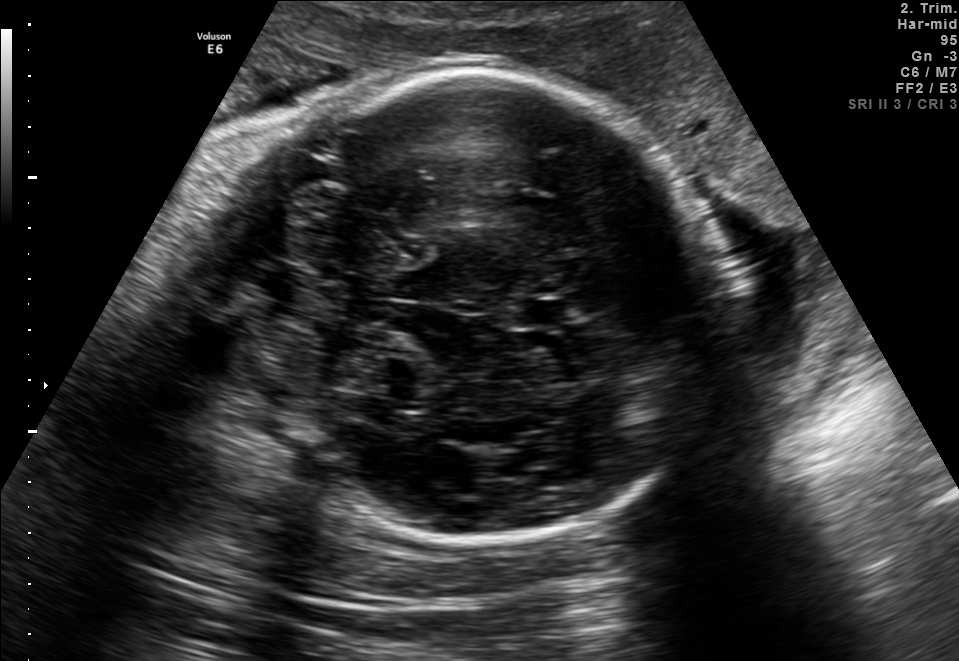
Fetal brain, trans-cerebellum plane. Locate the cavum septum pellucidum.

CSP: [511,295,575,330]